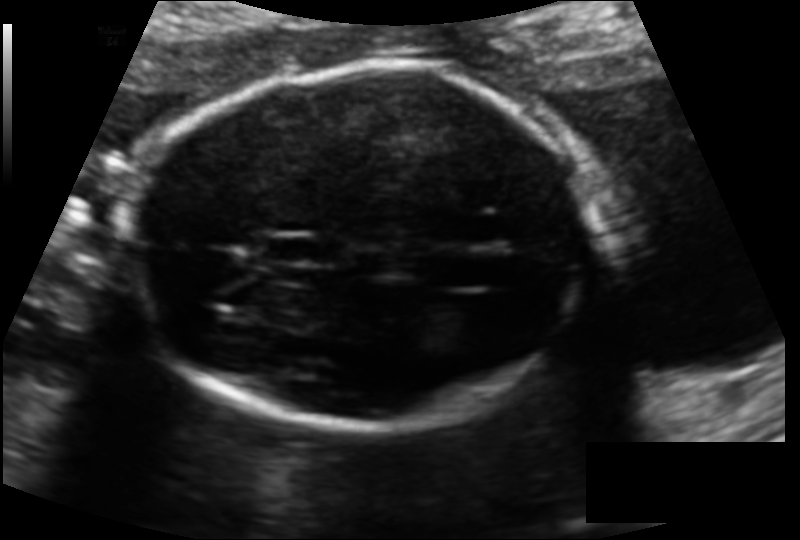
What is the fetal head circumference? Image width is 101.0 mm.

168.3 mm